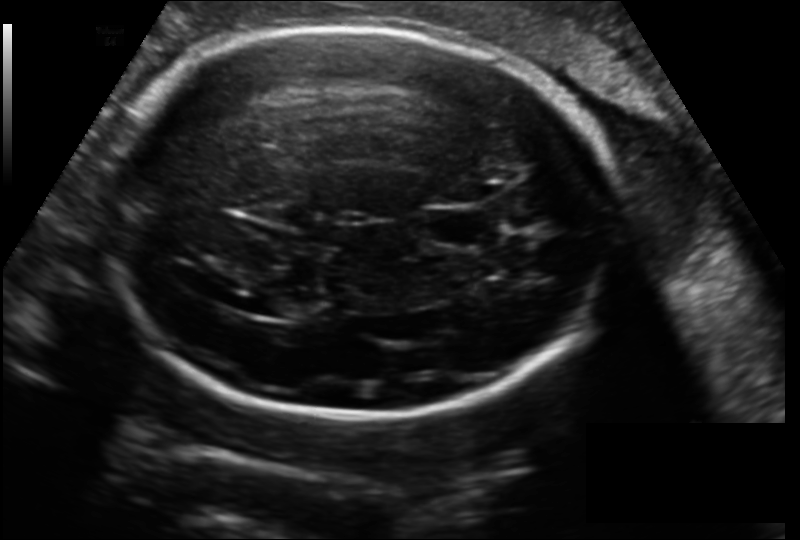
In this fetal head ultrasound, give bounding boxes for the head outline, cavum septum pellucidum (CSP), and lateral ventricle (LV), where visible. Image width: 142.1 mm.

Head: [98,25,619,417]
CSP: [424,207,486,247]
Lateral ventricle: [254,293,303,320]